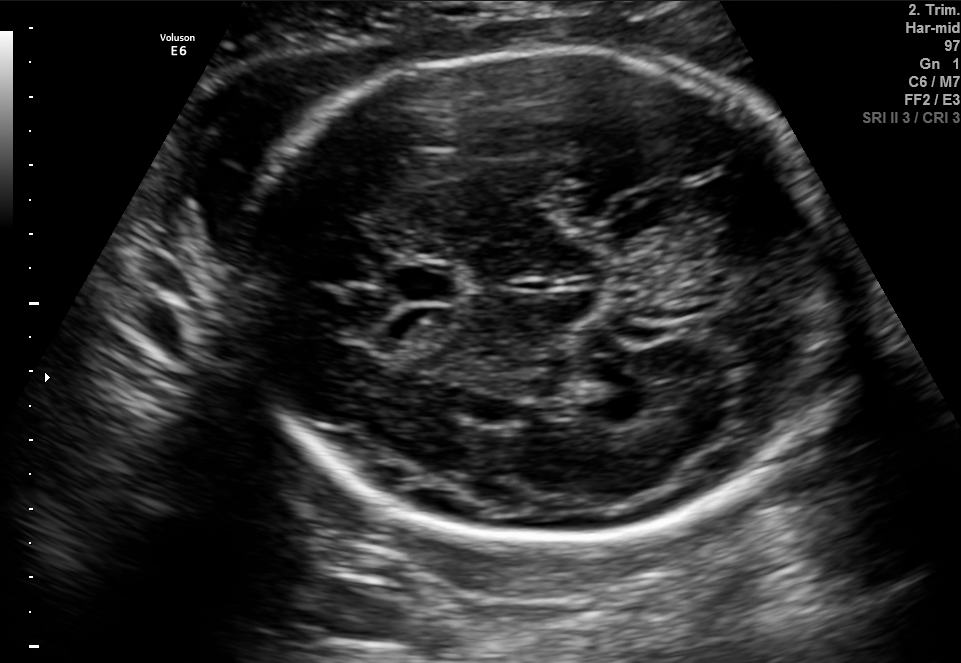
Fetal brain, trans-thalamic plane. Where is the fetal head?

Head bounding box: [233,47,842,550]